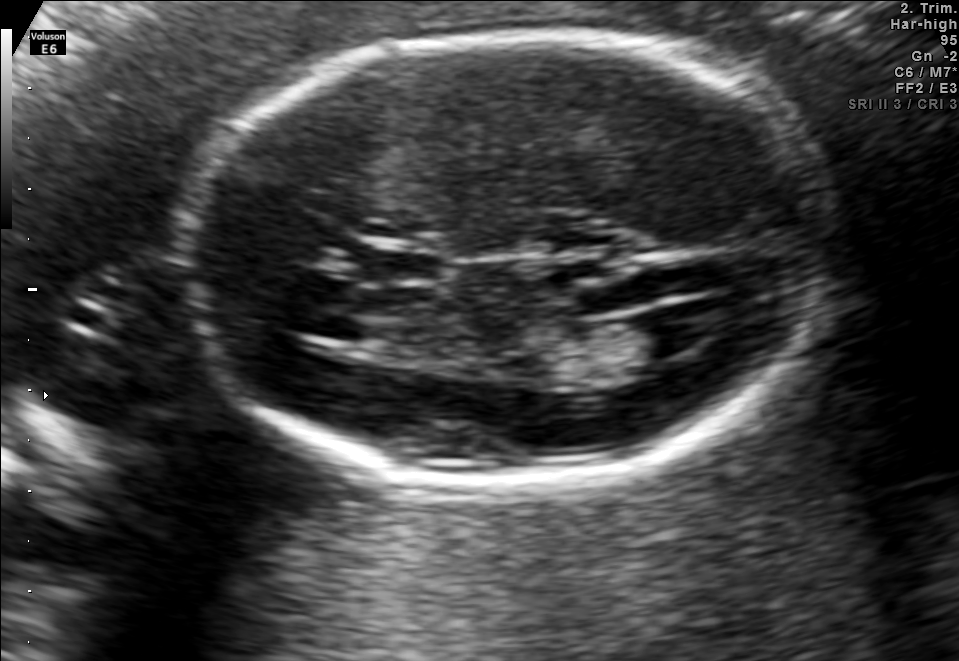
Fetal brain, trans-ventricular plane. Locate the fetal head and, if visible, the cavum septum pellucidum (CSP) and lateral ventricle (LV). Give bounding boxes as [x1,y1,x2,y2].

Head: [166,25,843,494]
CSP: [387,251,438,281]
Lateral ventricle: [631,298,715,361]